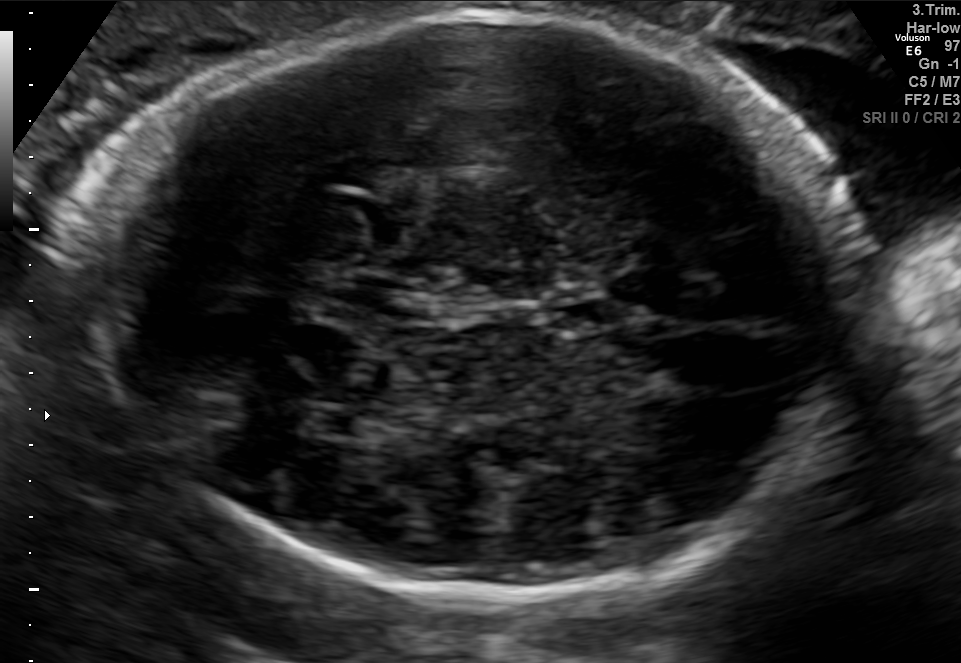
Fetal brain, trans-thalamic plane. Locate the fetal head and, if visible, the cavum septum pellucidum (CSP) and lateral ventricle (LV). Give bounding boxes as [x1,y1,x2,y2].

Head: [76,14,853,593]
CSP: [546,291,633,336]
Lateral ventricle: [298,401,381,441]